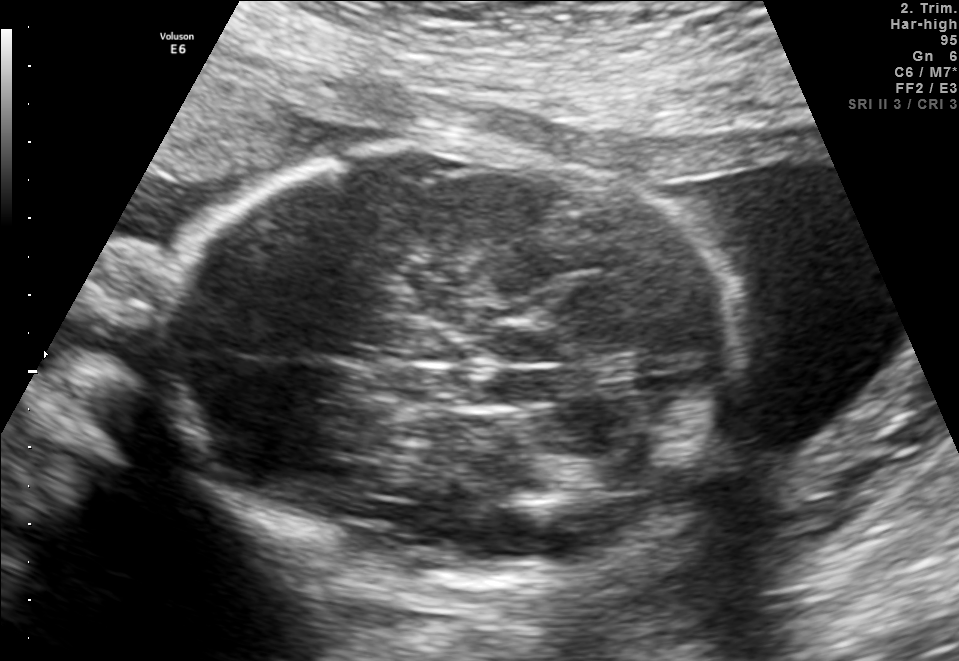
Fetal brain, trans-thalamic plane. Locate the fetal head.

Head: [158,135,741,600]